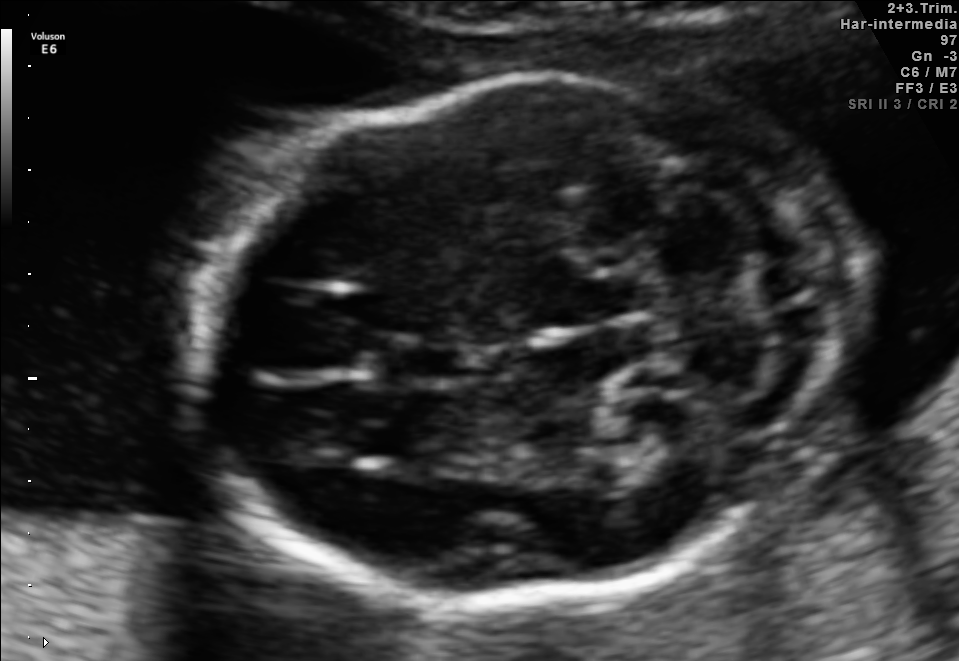
Fetal brain, trans-cerebellum plane. Give [x1,y1,x2,y2] bounding boxes for each visible structure among: fetal head, CSP, LV.

Head: [189,80,846,617]
CSP: [390,337,478,382]